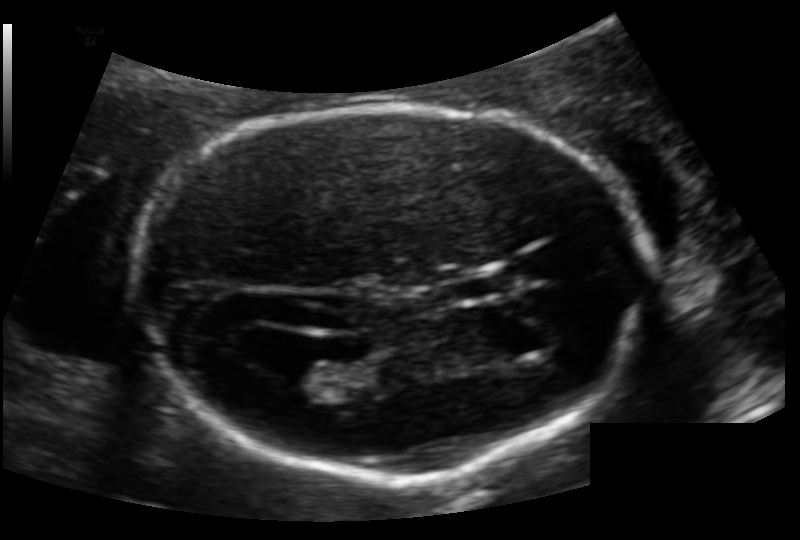
Measure the fetal head circumference shown in this ultrasound image. Image width: 99.1 mm.

Head circumference: 178.7 mm.